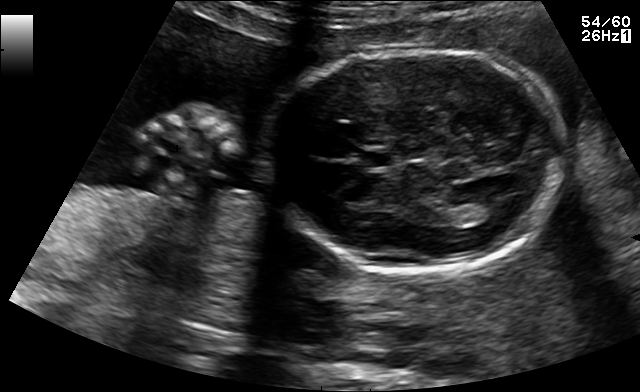
In this fetal brain, trans-thalamic plane, give the bounding box of the lateral ventricle.

[470,195,515,225]